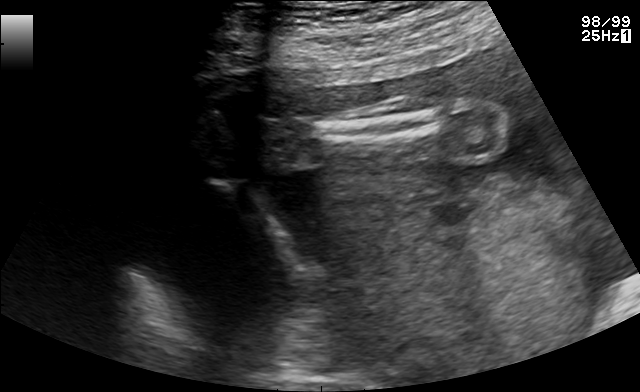
Classify this ultrasound image as one of these — fetal abdomen, fetal brain, fetal femur, fetal thorax, maternal cervix, or other. If it's fetal brain and one of the three standard brain planes (trans-thalamic, trans-cerebellum, trans-ventricular), name which.

Other